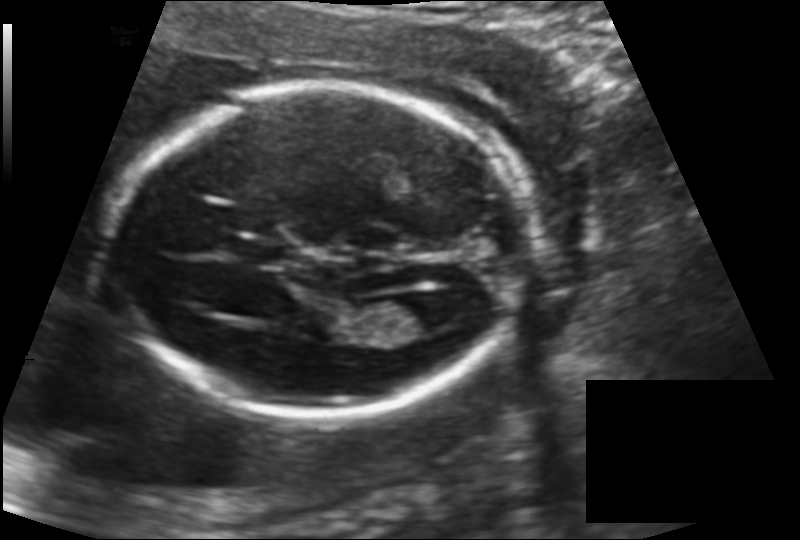
In this fetal head ultrasound, give bounding boxes for the head outline, cavum septum pellucidum (CSP), and lateral ventricle (LV), where visible. Image width: 113.5 mm.

Head: [118,85,517,413]
CSP: [230,234,288,269]
Lateral ventricle: [382,288,454,337]